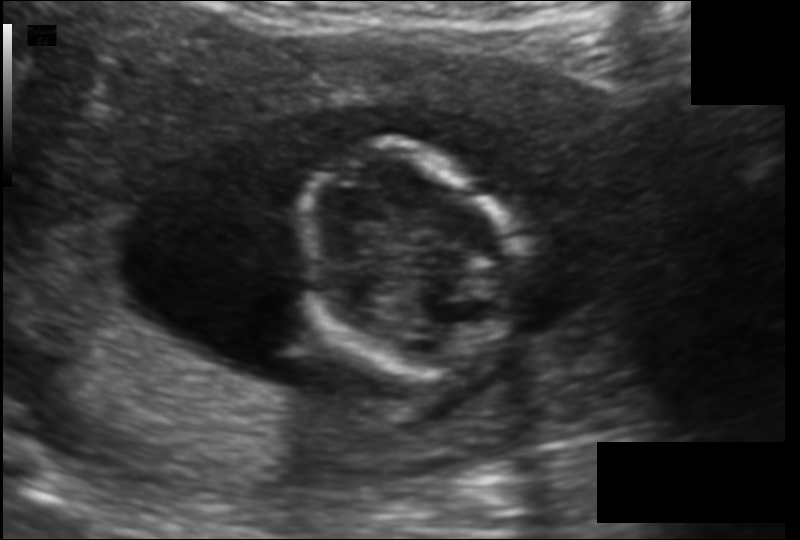
Measure the fetal head circumference shown in this ultrasound image. Image width: 103.9 mm.

Head circumference: 98.7 mm.